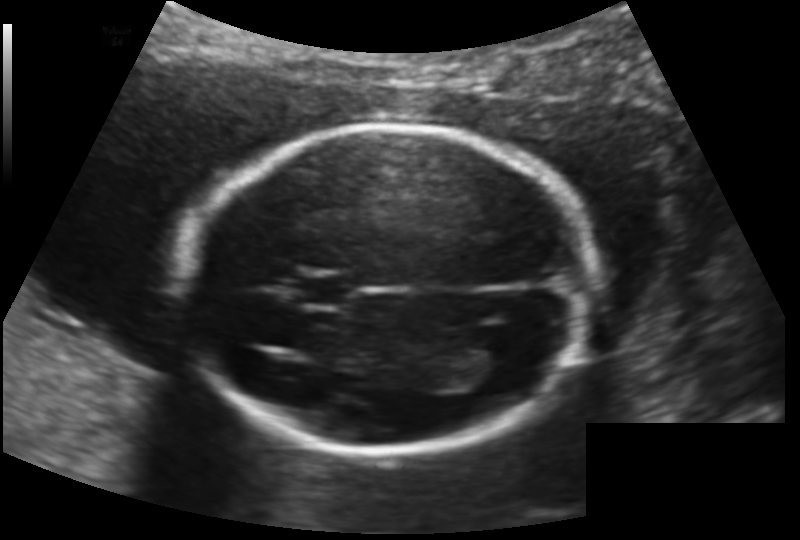
Estimate the fetal head circumference from this 2D ultrasound.

Head circumference: 174.8 mm (image width 116.3 mm).